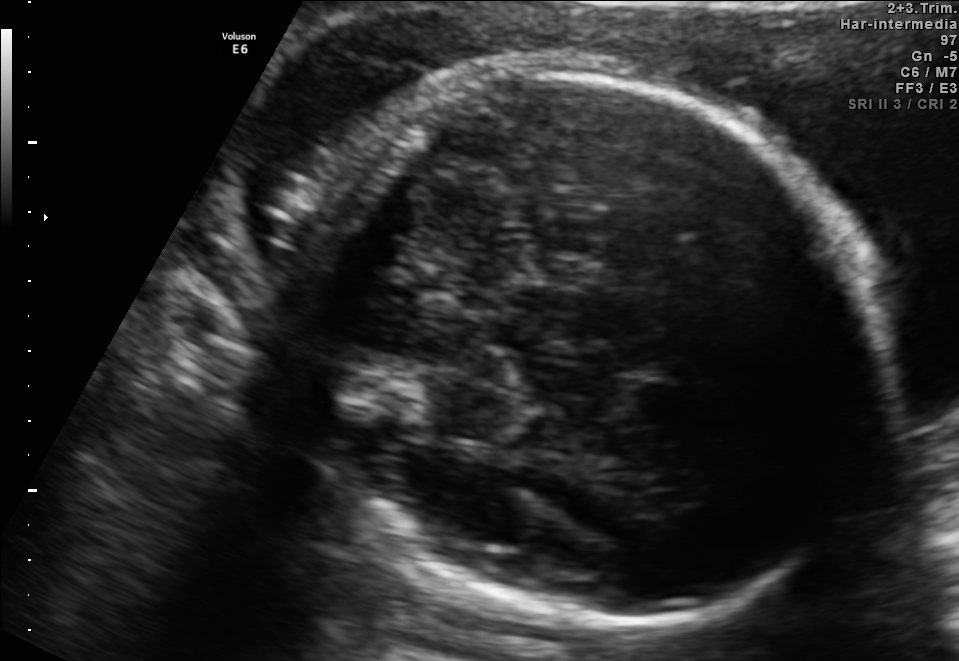
Classify this ultrasound image as one of these — fetal abdomen, fetal brain, fetal femur, fetal thorax, maternal cervix, or other. If it's fetal brain and one of the three standard brain planes (trans-thalamic, trans-cerebellum, trans-ventricular), name which.

Fetal brain (trans-thalamic plane)